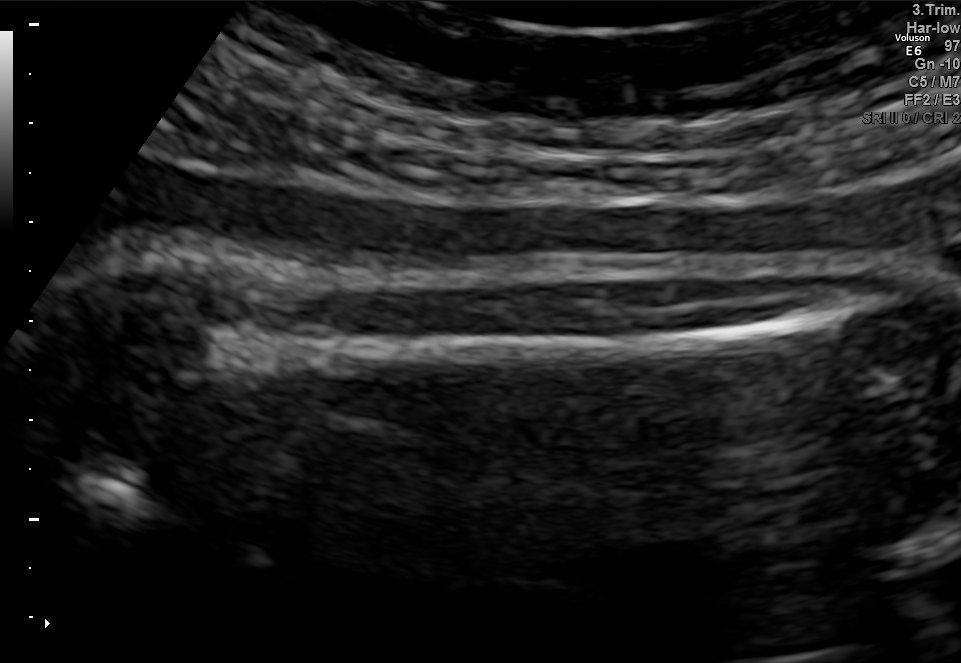
Identify the standard plane in this ultrasound image: fetal abdomen, fetal brain, fetal femur, fetal thorax, maternal cervix, or other. If it's fetal brain and one of the three standard brain planes (trans-thalamic, trans-cerebellum, trans-ventricular), name which.

Fetal femur